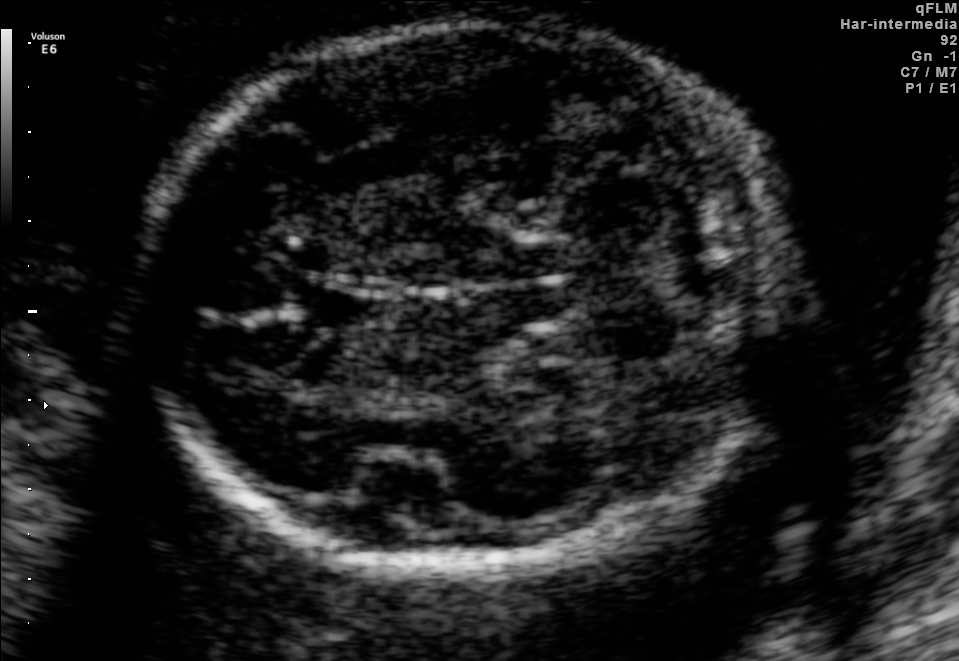
Fetal brain, trans-cerebellum plane. Give [x1,y1,x2,y2] bounding boxes for each visible structure among: fetal head, CSP, LV.

Head: [145,28,776,567]
CSP: [289,284,390,333]